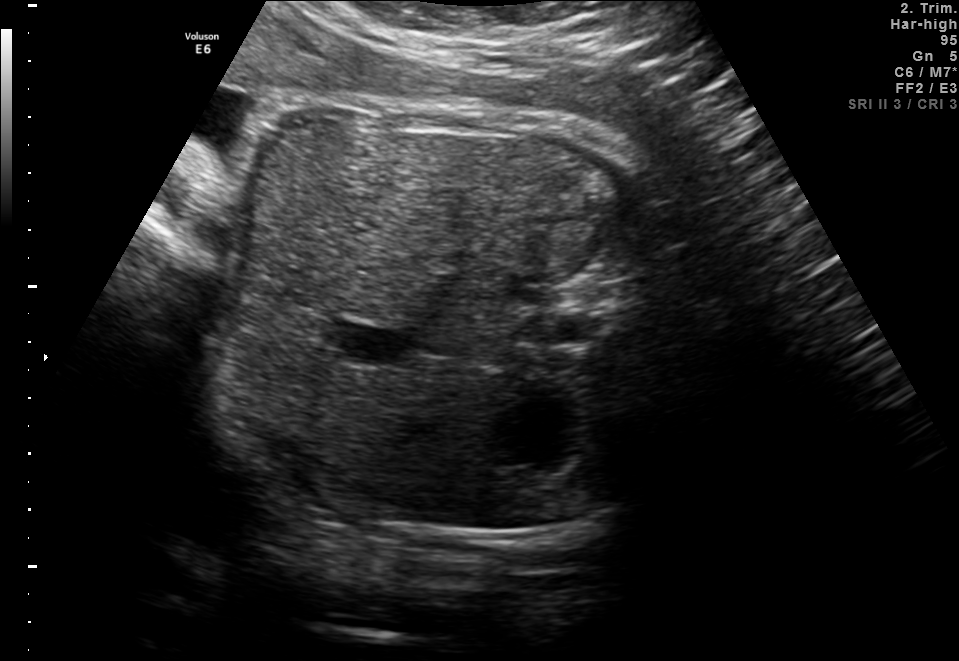
Which standard ultrasound plane is shown: fetal abdomen, fetal brain, fetal femur, fetal thorax, maternal cervix, or other? If it's fetal brain and one of the three standard brain planes (trans-thalamic, trans-cerebellum, trans-ventricular), name which.

Fetal abdomen